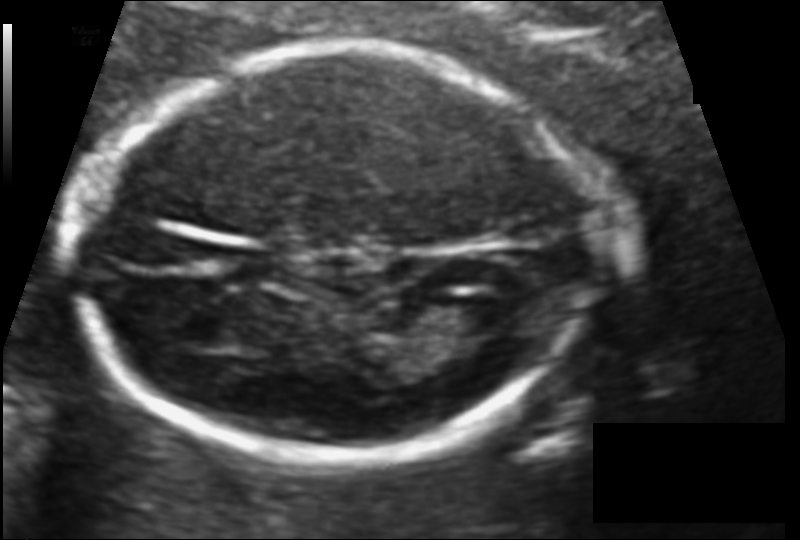
Estimate the fetal head circumference from this 2D ultrasound. Image width: 81.3 mm.

Head circumference: 151.8 mm.